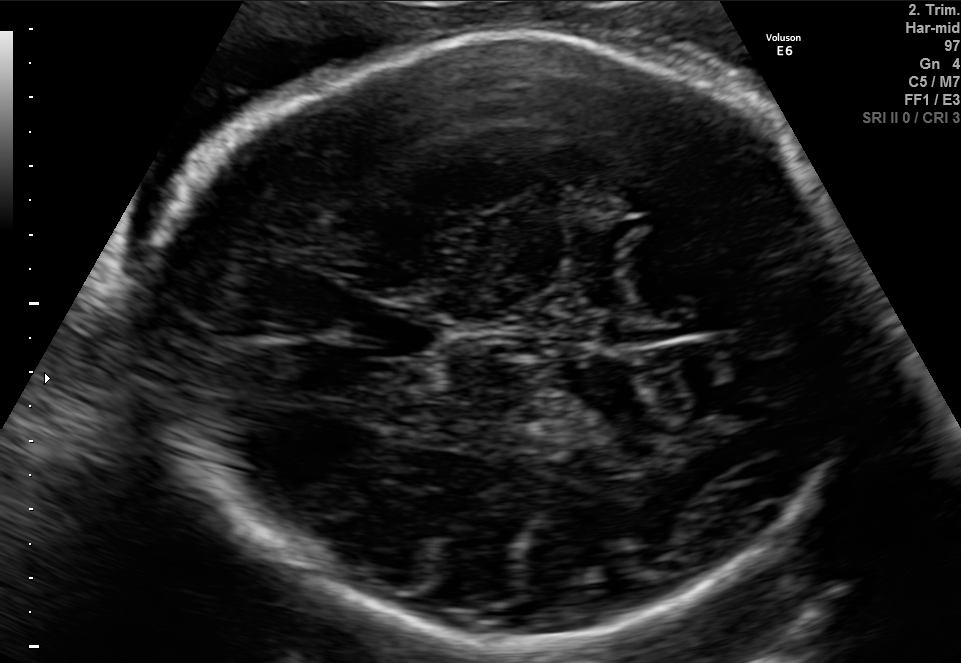
In this fetal brain, trans-thalamic plane, give the bounding box of the cavum septum pellucidum.

[361,304,444,363]